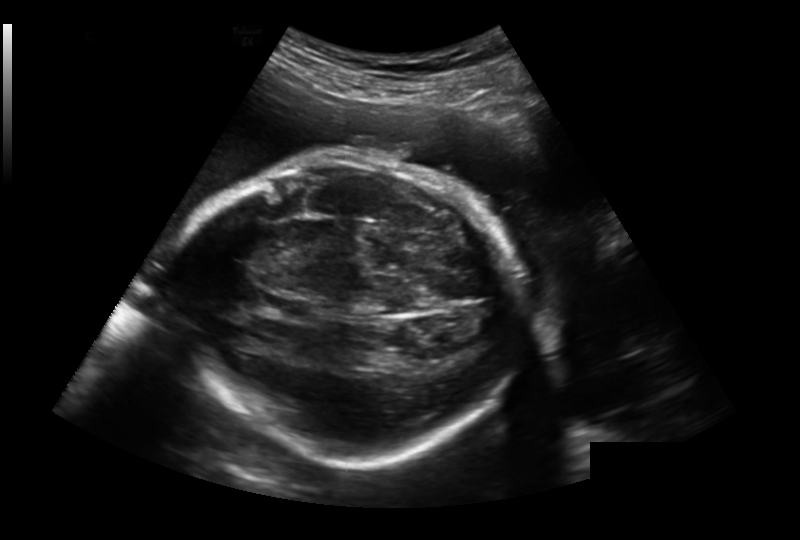
In this fetal head ultrasound, give the bounding box of the fetal head. Image width: 206.8 mm.

[176,158,519,460]